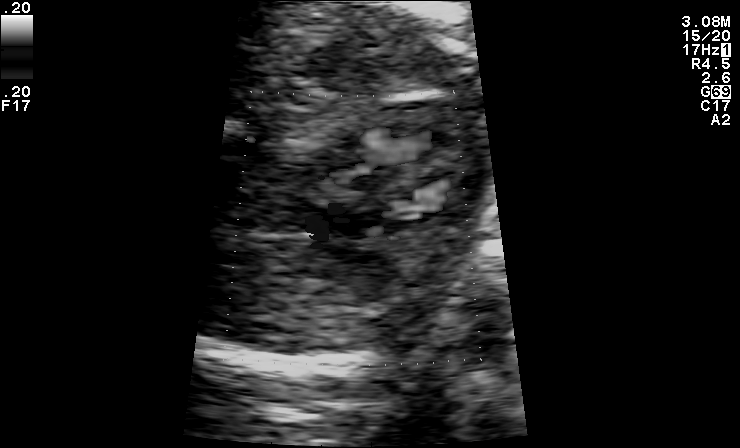
Identify the standard plane in this ultrasound image: fetal abdomen, fetal brain, fetal femur, fetal thorax, maternal cervix, or other. If it's fetal brain and one of the three standard brain planes (trans-thalamic, trans-cerebellum, trans-ventricular), name which.

Other